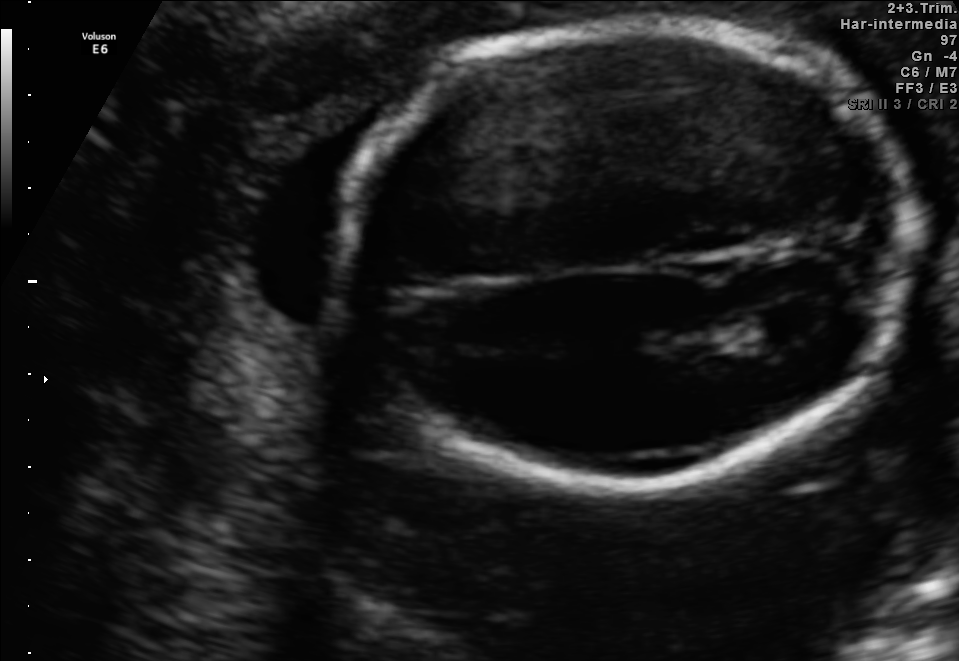
Fetal brain, trans-ventricular plane. Locate the fetal head and, if visible, the cavum septum pellucidum (CSP) and lateral ventricle (LV). Give bounding boxes as [x1,y1,x2,y2].

Head: [330,11,923,502]